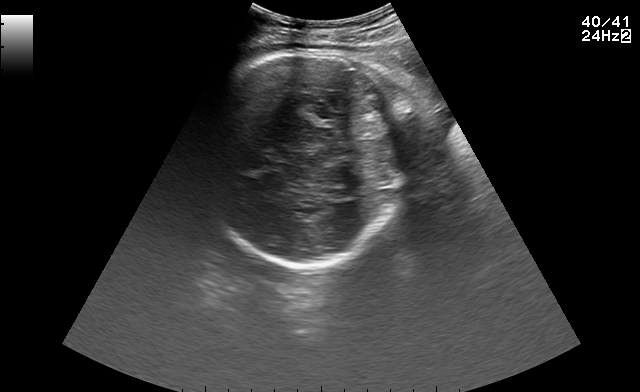
Which standard ultrasound plane is shown: fetal abdomen, fetal brain, fetal femur, fetal thorax, maternal cervix, or other? If it's fetal brain and one of the three standard brain planes (trans-thalamic, trans-cerebellum, trans-ventricular), name which.

Fetal brain